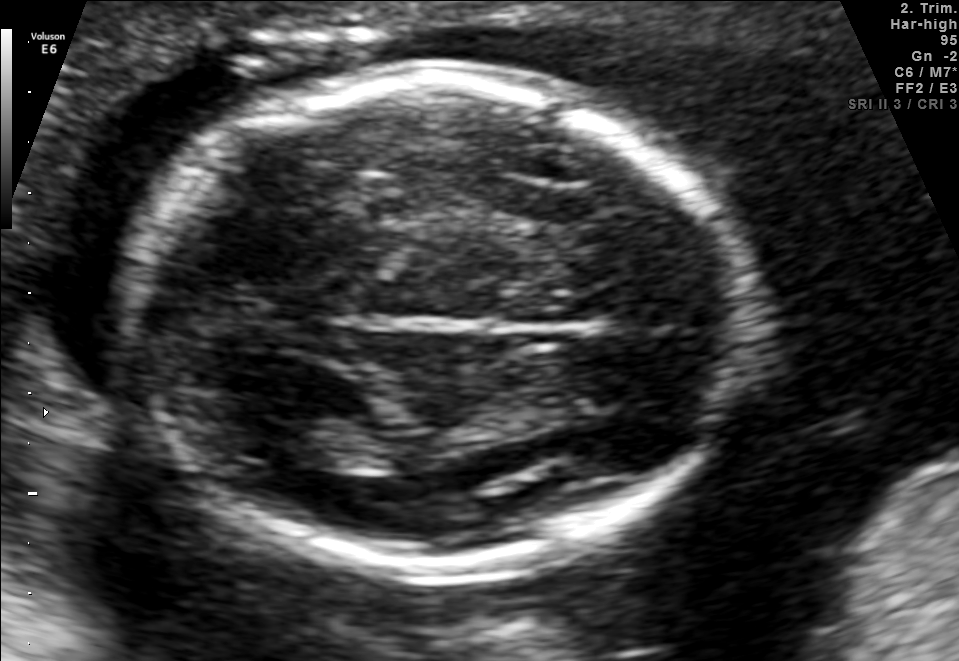
Fetal brain, trans-thalamic plane. Locate the lateral ventricle.

Lateral ventricle: [245,413,345,473]